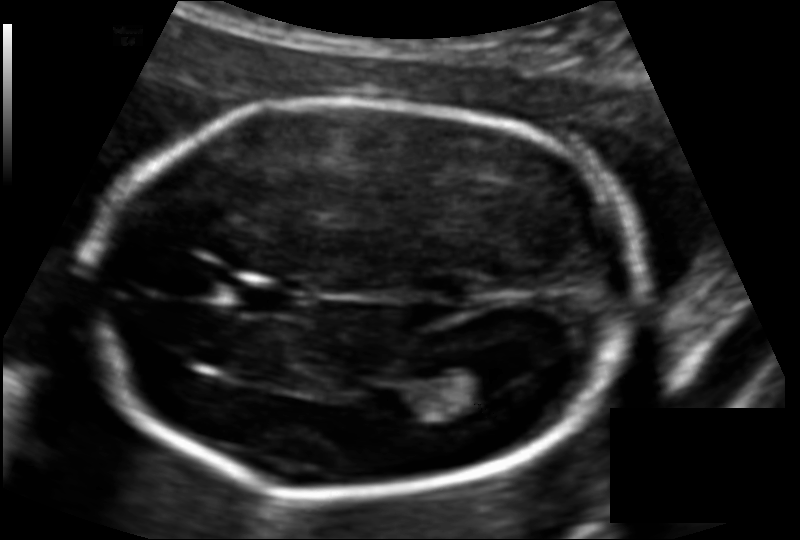
Fetal head ultrasound. Image width: 93.9 mm. Where is the fetal head?

Head bounding box: [88,101,630,494]